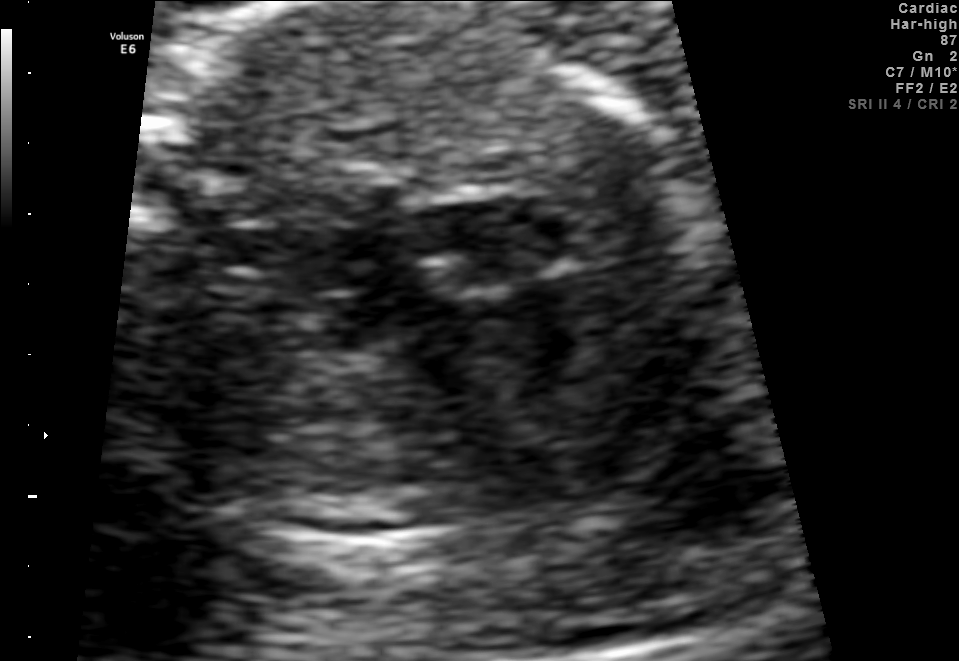
Classify this ultrasound image as one of these — fetal abdomen, fetal brain, fetal femur, fetal thorax, maternal cervix, or other. If it's fetal brain and one of the three standard brain planes (trans-thalamic, trans-cerebellum, trans-ventricular), name which.

Fetal thorax